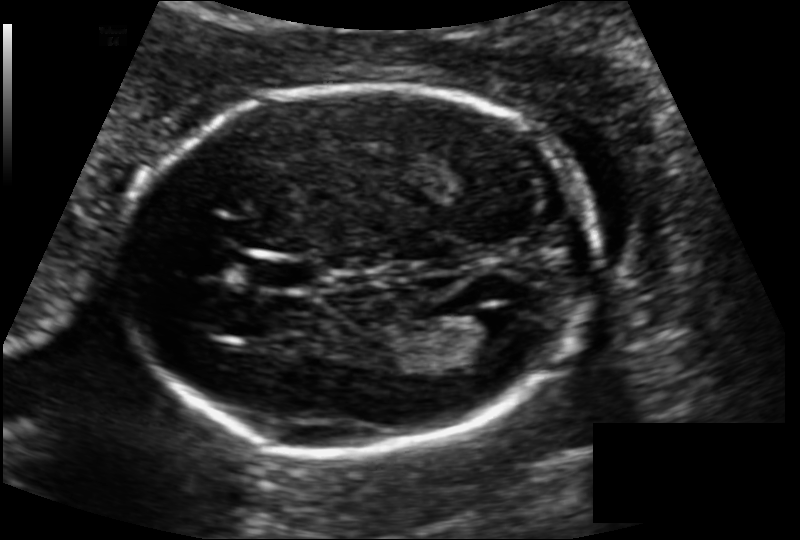
In this fetal head ultrasound, give the bounding box of the lateral ventricle. Image width: 99.0 mm.

[444,314,526,368]